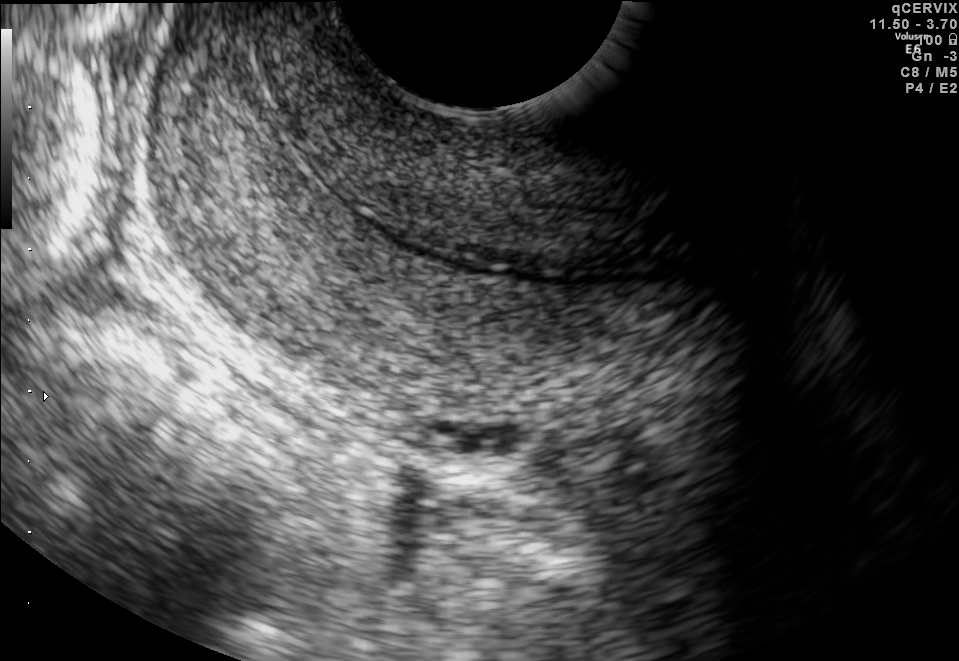
Which standard ultrasound plane is shown: fetal abdomen, fetal brain, fetal femur, fetal thorax, maternal cervix, or other? If it's fetal brain and one of the three standard brain planes (trans-thalamic, trans-cerebellum, trans-ventricular), name which.

Maternal cervix